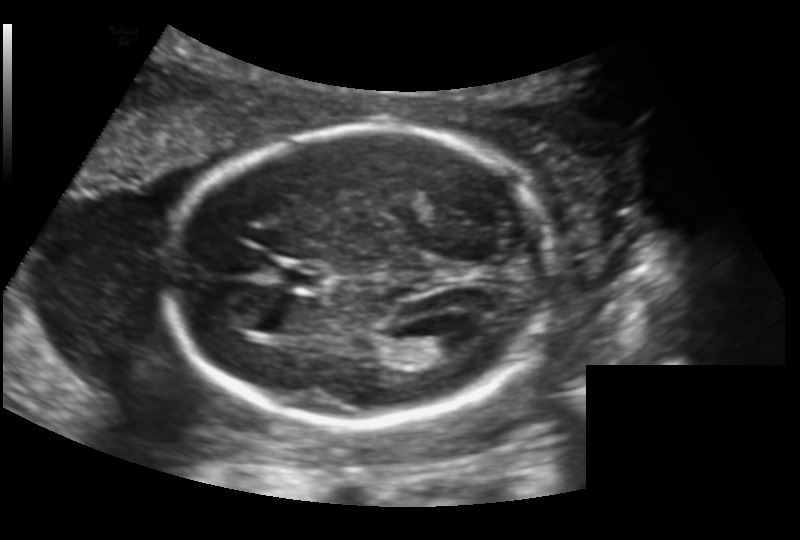
In this fetal head ultrasound, give the bounding box of the lateral ventricle. Image width: 125.0 mm.

[414,323,472,366]